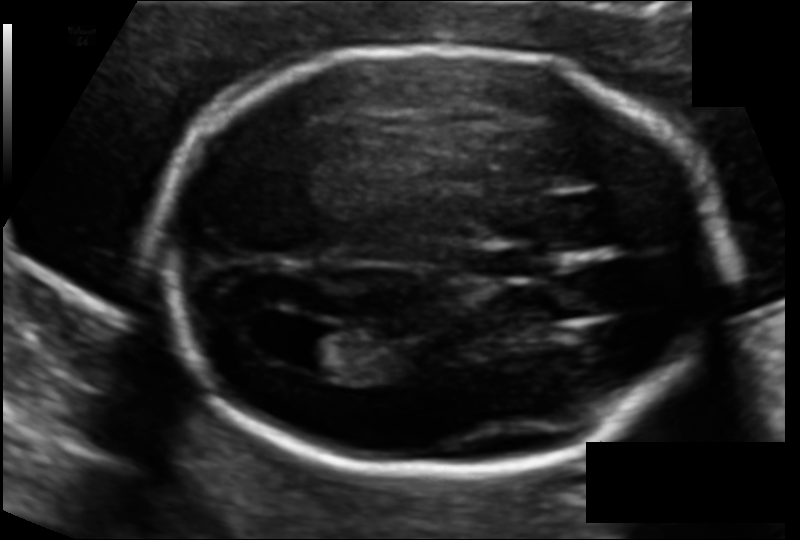
Fetal head ultrasound. Image width: 89.4 mm. Locate the fetal head.

Head: [164,48,724,469]